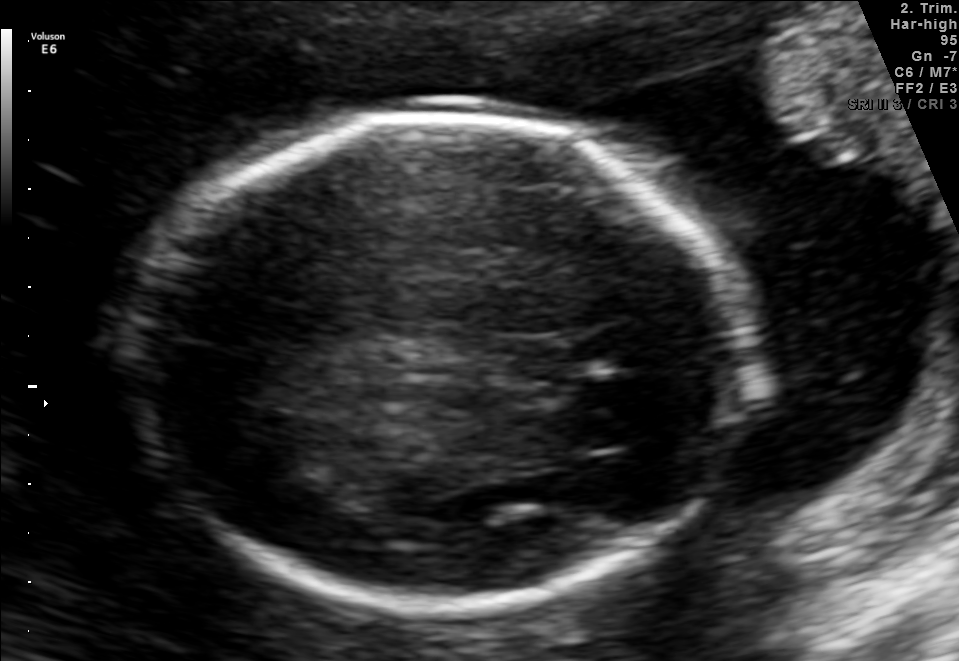
Fetal brain, trans-thalamic plane. Locate the fetal head and, if visible, the cavum septum pellucidum (CSP) and lateral ventricle (LV). Give bounding boxes as [x1,y1,x2,y2].

Head: [142,116,749,597]